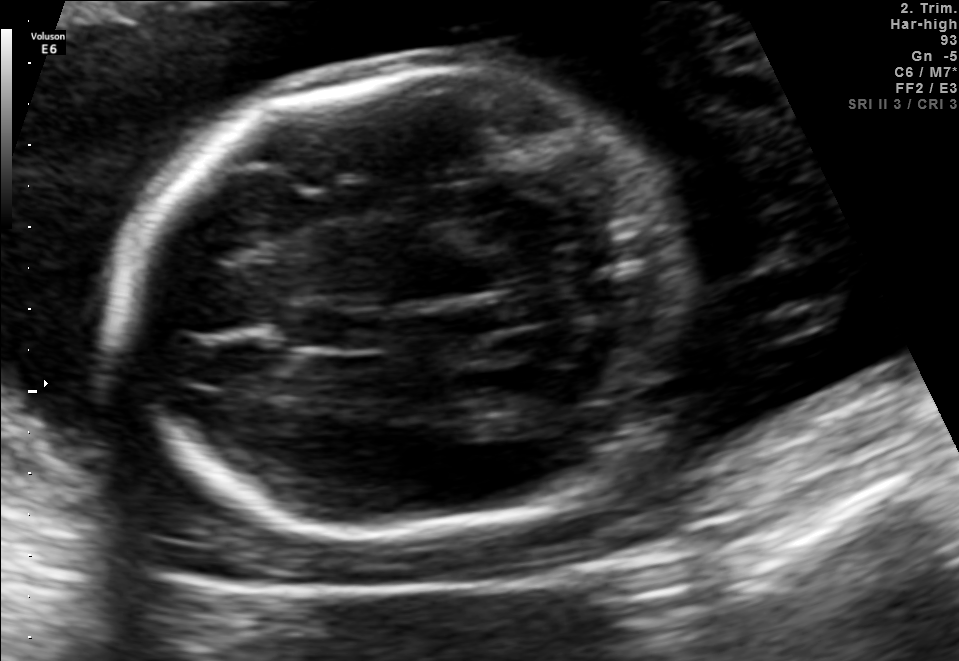
Fetal brain, trans-cerebellum plane. Where is the fetal head?

Head bounding box: [122,66,673,545]